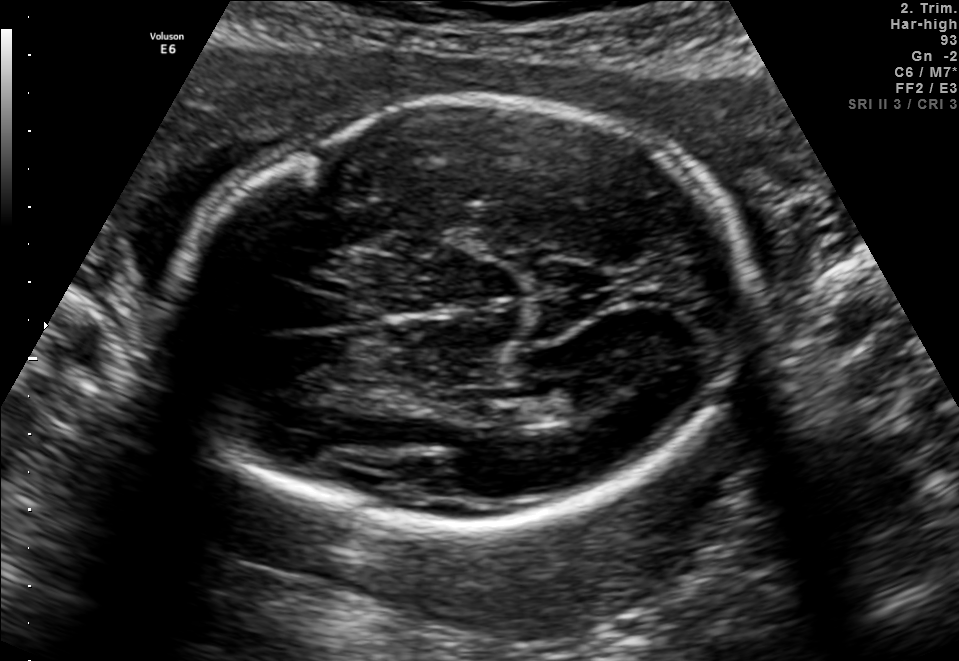
Fetal brain, trans-thalamic plane. Where is the fetal head?

Head bounding box: [180,102,753,519]